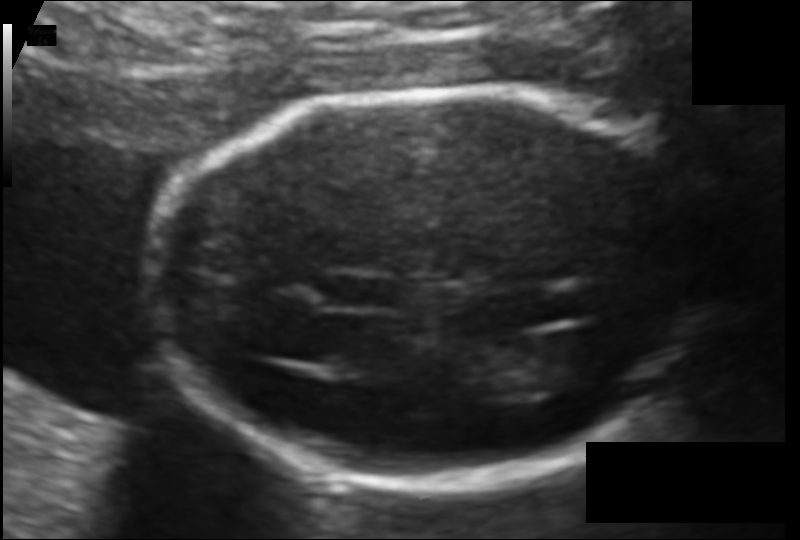
Estimate the fetal head circumference from this 2D ultrasound.

Head circumference: 156.8 mm (image width 82.4 mm).